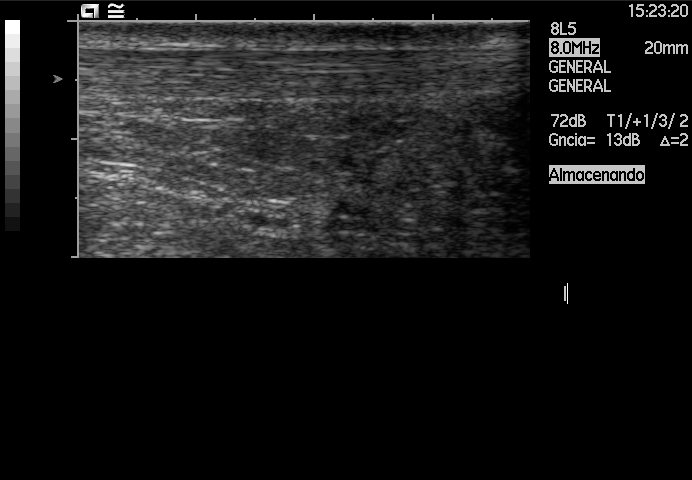
Identify the standard plane in this ultrasound image: fetal abdomen, fetal brain, fetal femur, fetal thorax, maternal cervix, or other. If it's fetal brain and one of the three standard brain planes (trans-thalamic, trans-cerebellum, trans-ventricular), name which.

Other